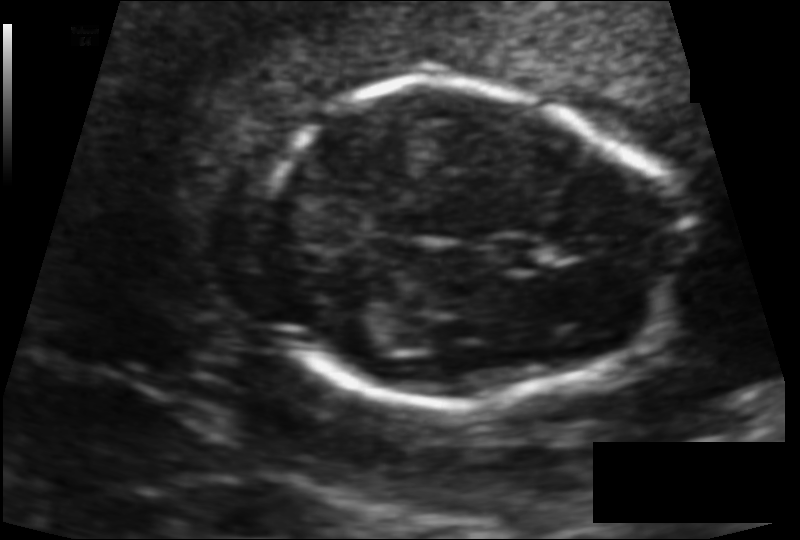
Fetal head ultrasound. Image width: 80.4 mm. Locate the lateral ventricle.

Lateral ventricle: [331,313,392,351]